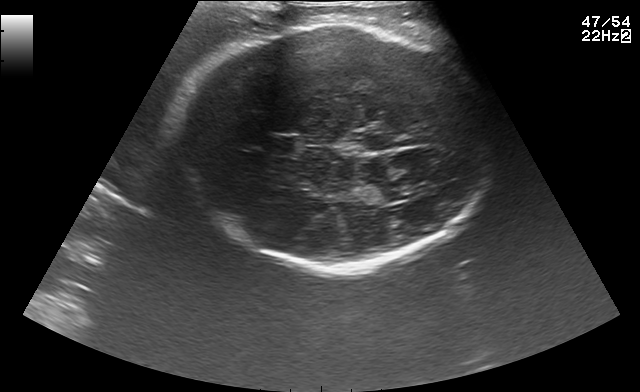
Fetal brain, trans-thalamic plane. Where is the lateral ventricle?

Lateral ventricle bounding box: [356,175,412,209]